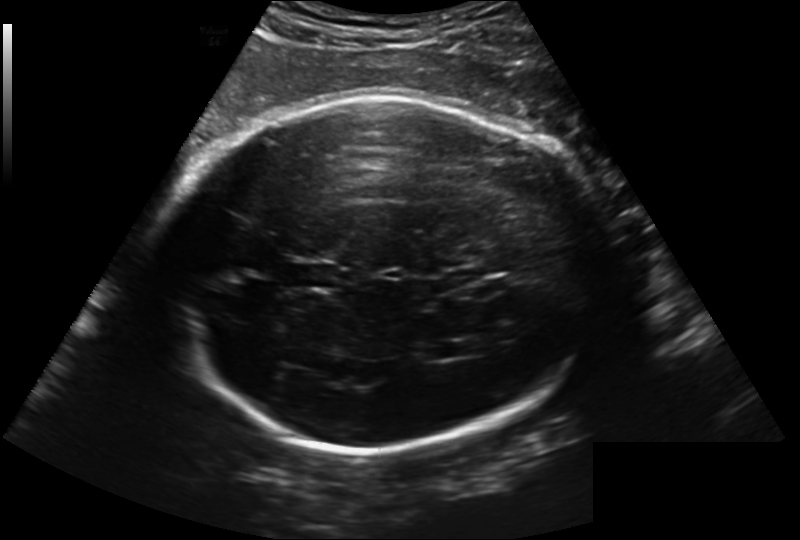
Fetal head ultrasound. Image width: 192.7 mm. Locate the lateral ventricle.

Lateral ventricle: [422,339,463,363]